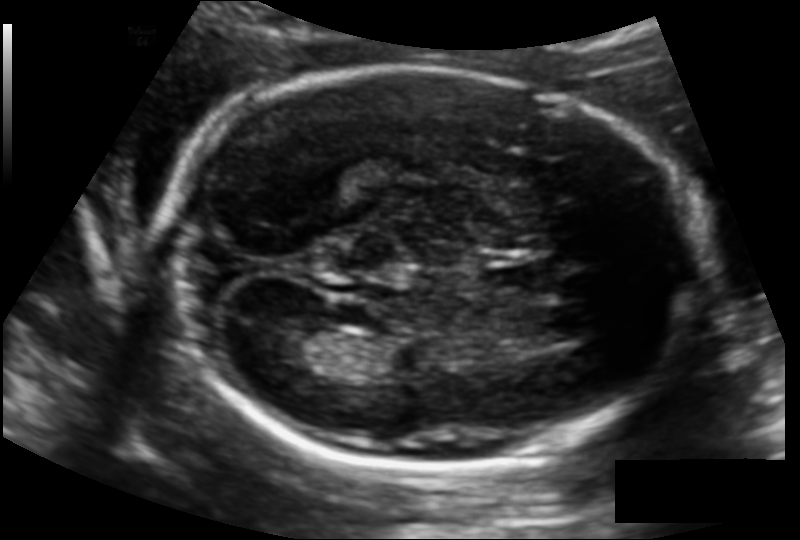
In this fetal head ultrasound, give the bounding box of the lateral ventricle. Image width: 103.6 mm.

[271,325,338,371]